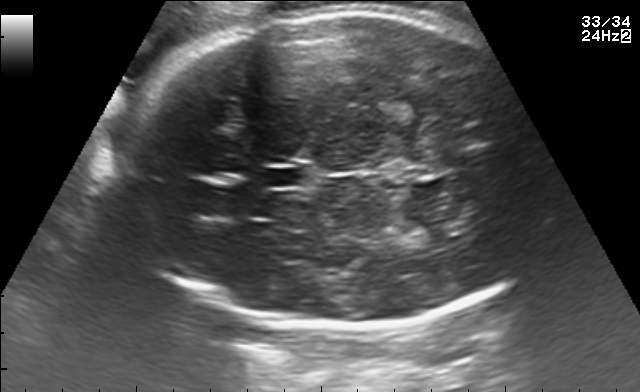
Fetal brain, trans-thalamic plane. Locate the cavum septum pellucidum.

CSP: [264,169,306,186]